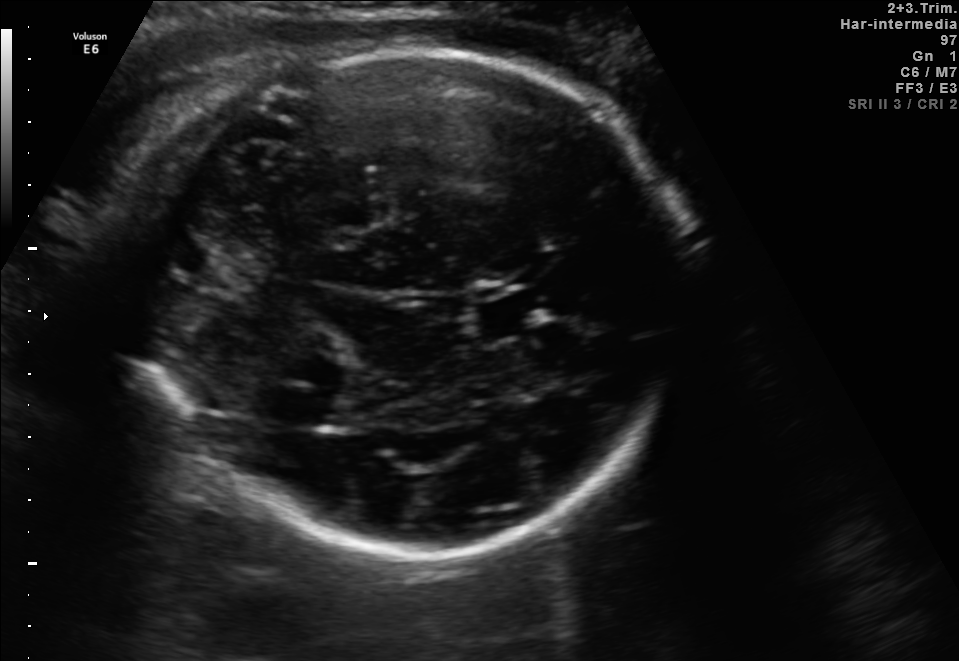
In this fetal brain, trans-thalamic plane, give bounding boxes for the head outline, cavum septum pellucidum (CSP), and lateral ventricle (LV), where visible.

Head: [139,46,678,563]
CSP: [474,289,546,342]
Lateral ventricle: [269,391,340,424]